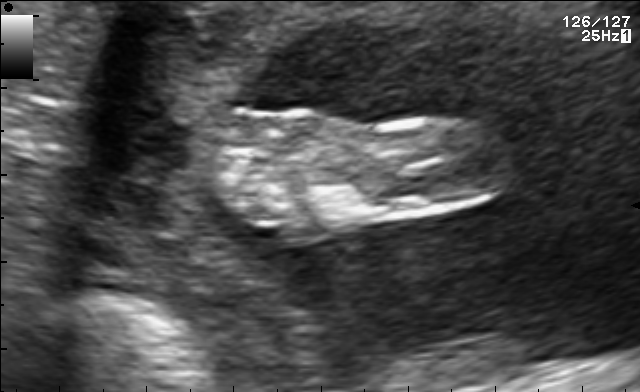
Which standard ultrasound plane is shown: fetal abdomen, fetal brain, fetal femur, fetal thorax, maternal cervix, or other? If it's fetal brain and one of the three standard brain planes (trans-thalamic, trans-cerebellum, trans-ventricular), name which.

Other